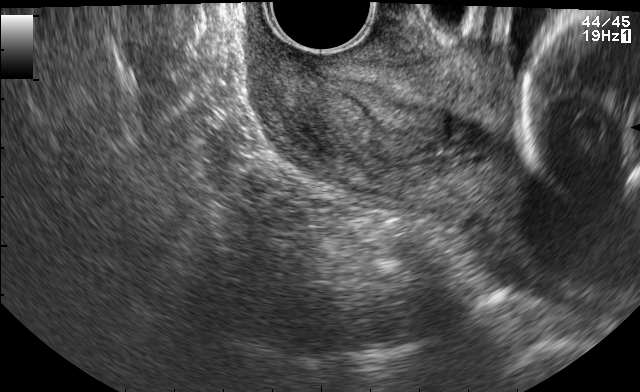
This is a 2D ultrasound frame. Does it show fetal abdomen, fetal brain, fetal femur, fetal thorax, maternal cervix, or other? If it's fetal brain and one of the three standard brain planes (trans-thalamic, trans-cerebellum, trans-ventricular), name which.

Maternal cervix